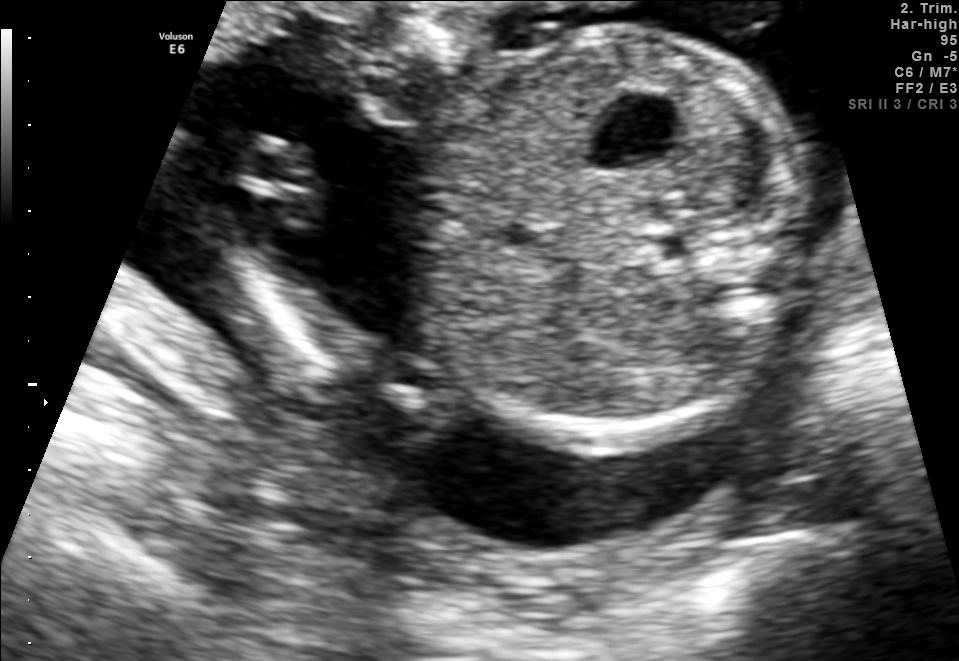
Classify this ultrasound image as one of these — fetal abdomen, fetal brain, fetal femur, fetal thorax, maternal cervix, or other. If it's fetal brain and one of the three standard brain planes (trans-thalamic, trans-cerebellum, trans-ventricular), name which.

Fetal abdomen